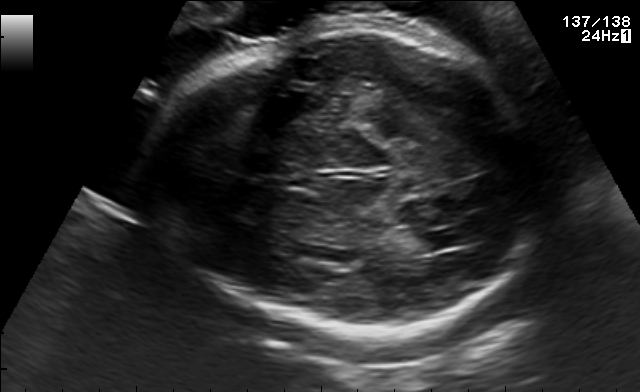
Fetal brain, trans-thalamic plane. Locate the fetal head and, if visible, the cavum septum pellucidum (CSP) and lateral ventricle (LV). Give bounding boxes as [x1,y1,x2,y2].

Head: [151,24,539,342]
Lateral ventricle: [411,224,474,255]